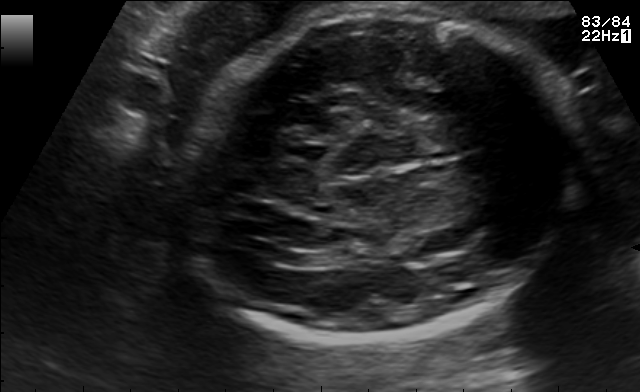
Fetal brain, trans-ventricular plane. Locate the fetal head and, if visible, the cavum septum pellucidum (CSP) and lateral ventricle (LV). Give bounding boxes as [x1,y1,x2,y2].

Head: [176,7,578,345]